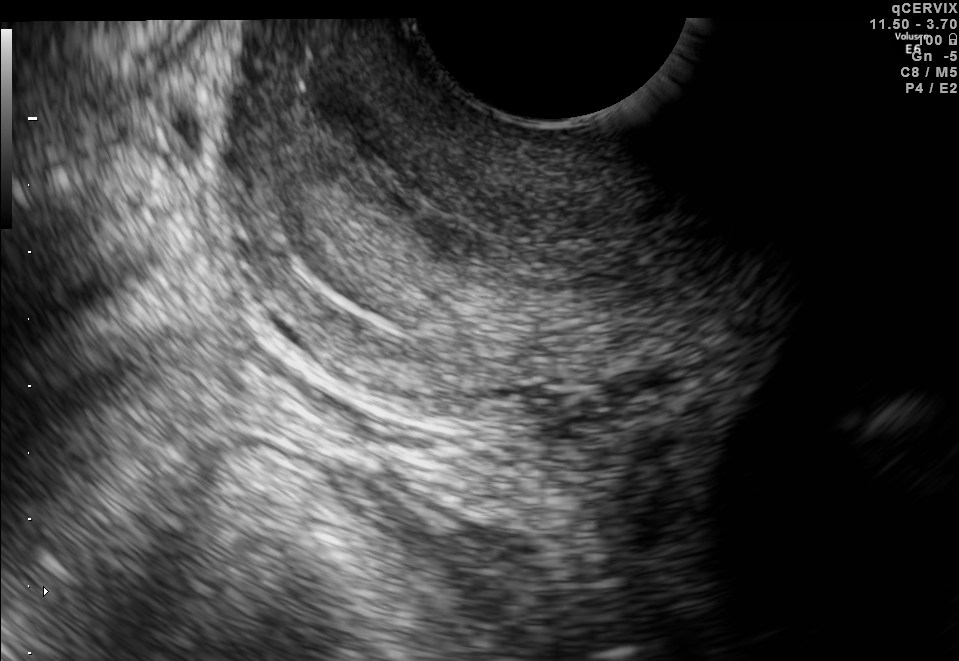
This is a 2D ultrasound frame. Does it show fetal abdomen, fetal brain, fetal femur, fetal thorax, maternal cervix, or other? If it's fetal brain and one of the three standard brain planes (trans-thalamic, trans-cerebellum, trans-ventricular), name which.

Maternal cervix